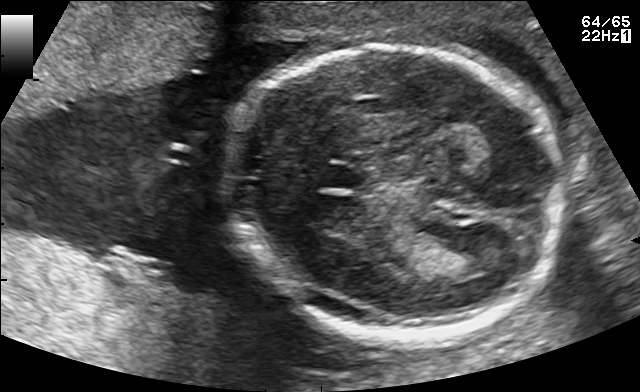
Fetal brain, trans-thalamic plane. Locate the fetal head and, if visible, the cavum septum pellucidum (CSP) and lateral ventricle (LV). Give bounding boxes as [x1,y1,x2,y2].

Head: [229,44,559,342]
CSP: [320,164,361,189]